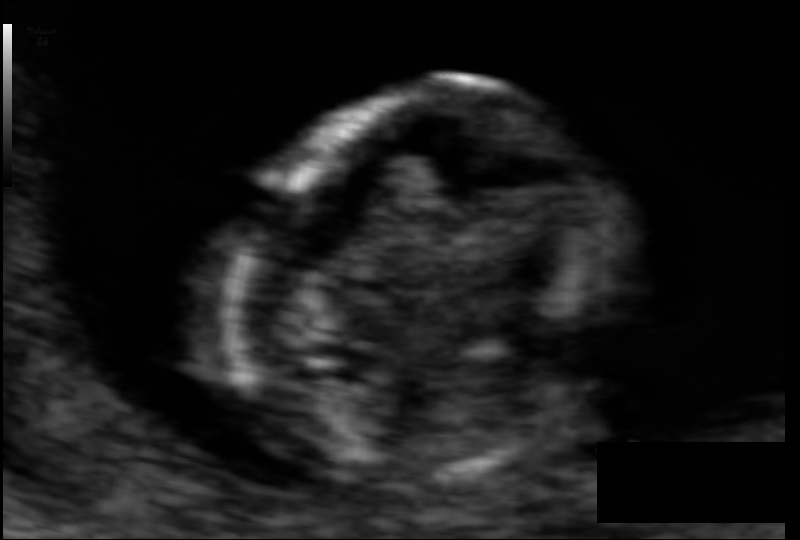
From this fetal ultrasound, estimate the head circumference (image width 44.4 mm).

Head circumference: 69.9 mm.